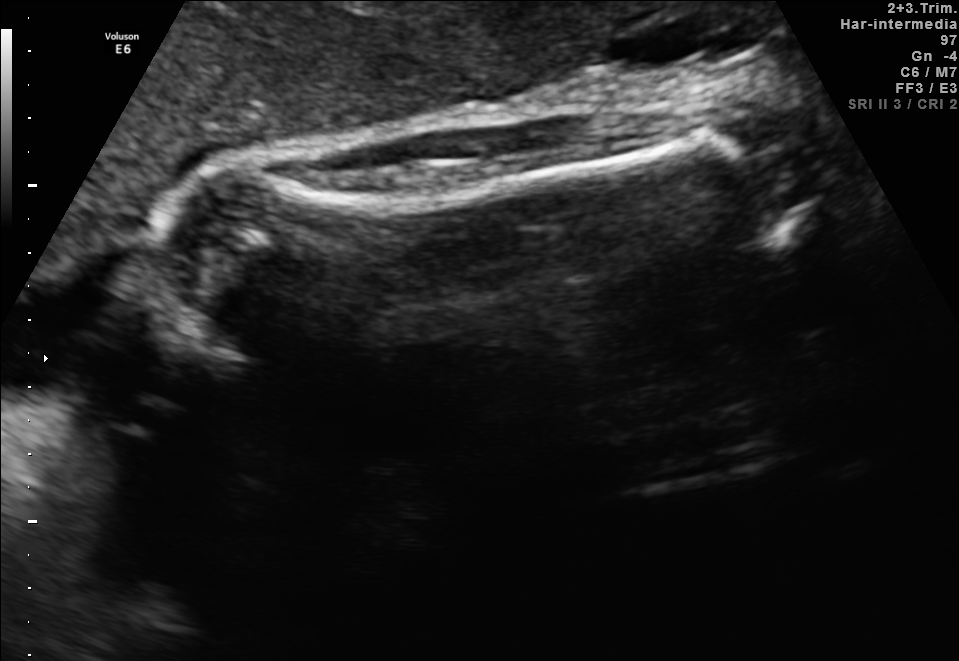
Classify this ultrasound image as one of these — fetal abdomen, fetal brain, fetal femur, fetal thorax, maternal cervix, or other. If it's fetal brain and one of the three standard brain planes (trans-thalamic, trans-cerebellum, trans-ventricular), name which.

Fetal femur